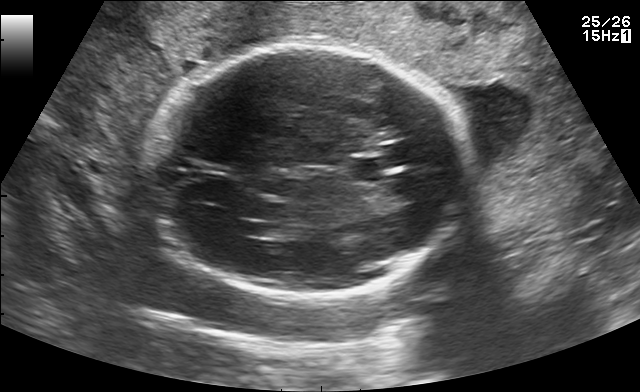
Fetal brain, trans-ventricular plane. Where is the lateral ventricle?

Lateral ventricle bounding box: [232,218,267,237]